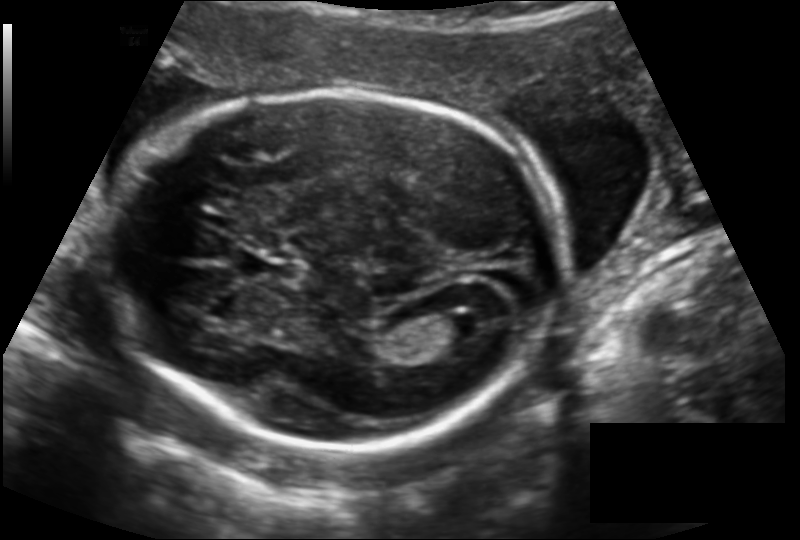
Fetal head ultrasound. Image width: 113.5 mm. Where is the lateral ventricle?

Lateral ventricle bounding box: [427,307,482,347]